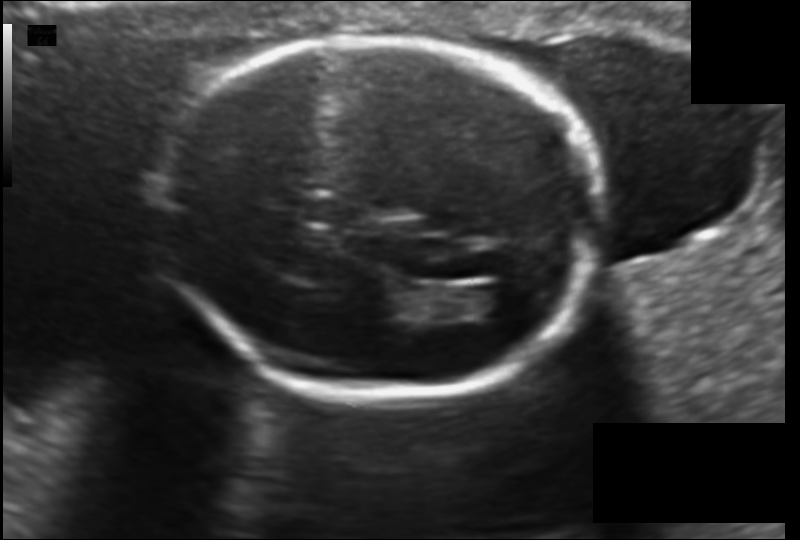
In this fetal head ultrasound, give the bounding box of the cavum septum pellucidum. Image width: 104.2 mm.

[298,189,350,228]